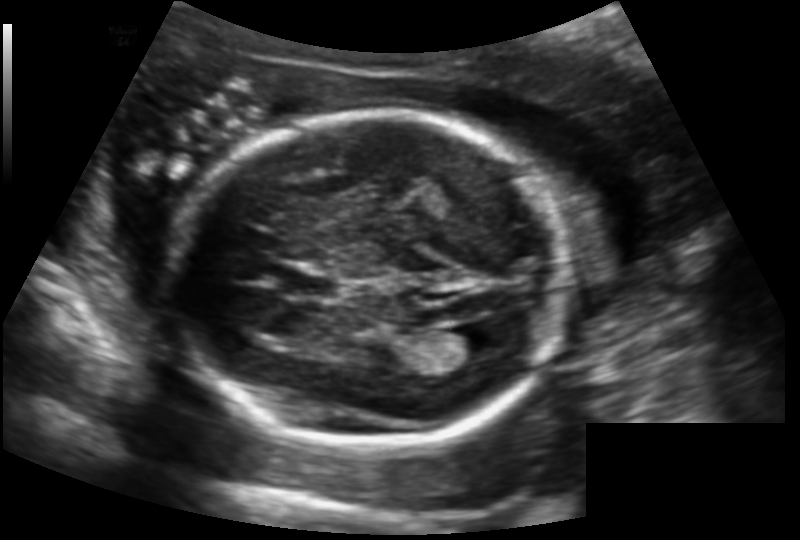
In this fetal head ultrasound, give the bounding box of the cavum septum pellucidum. Image width: 117.4 mm.

[280,267,340,298]